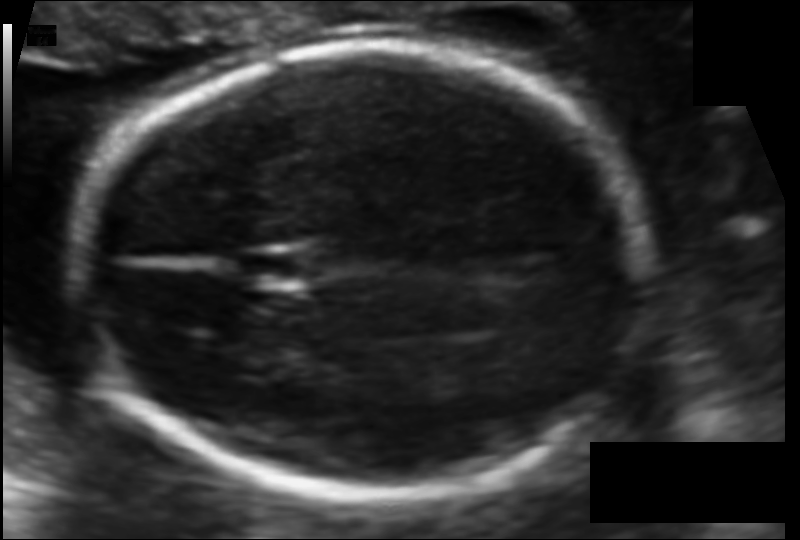
Fetal head ultrasound. Image width: 84.8 mm. Where is the cavum septum pellucidum?

CSP bounding box: [235,248,308,290]